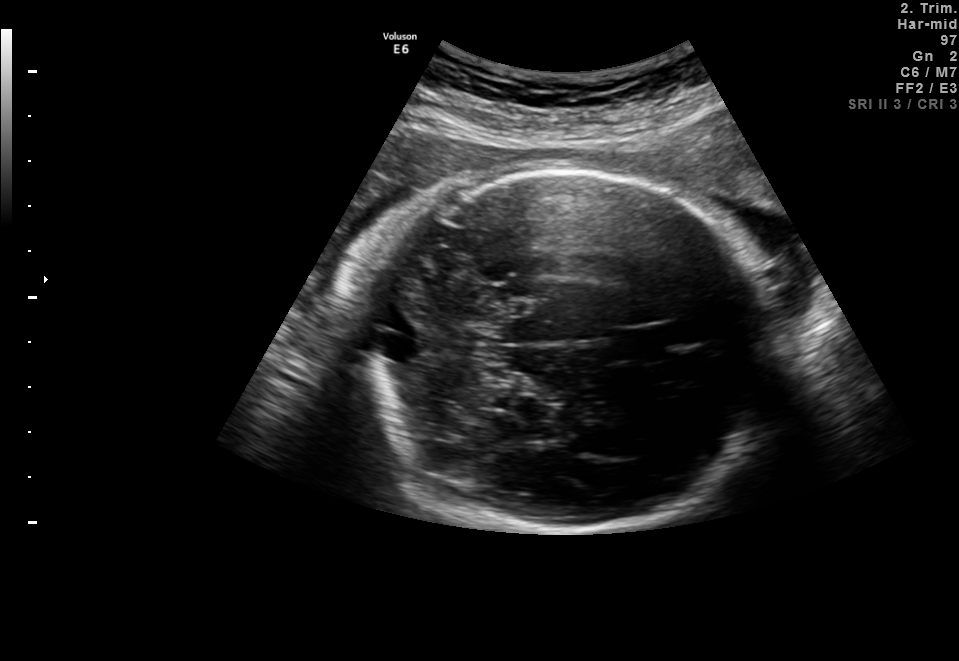
Fetal brain, trans-cerebellum plane. Locate the fetal head and, if visible, the cavum septum pellucidum (CSP) and lateral ventricle (LV). Give bounding boxes as [x1,y1,x2,y2].

Head: [358,170,775,535]